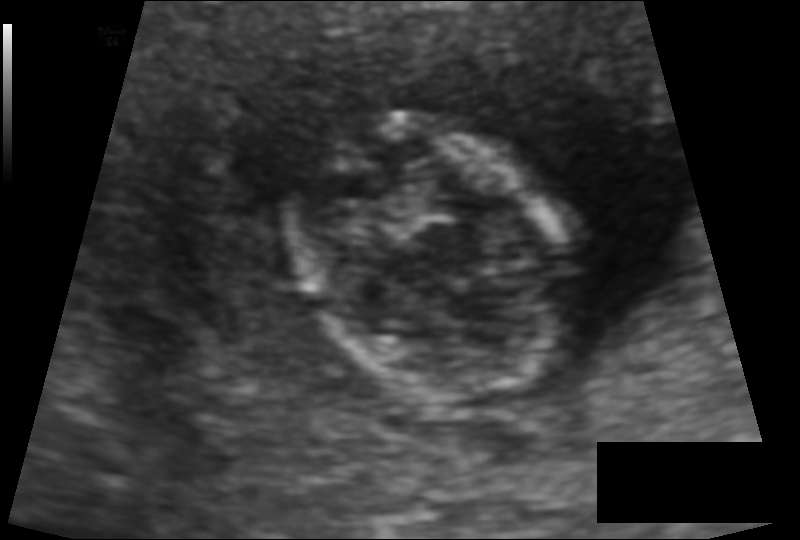
Fetal head ultrasound. Image width: 72.9 mm. Locate the fetal head and, if visible, the cavum septum pellucidum (CSP) and lateral ventricle (LV). Give bounding boxes as [x1,y1,x2,y2].

Head: [277,120,585,395]